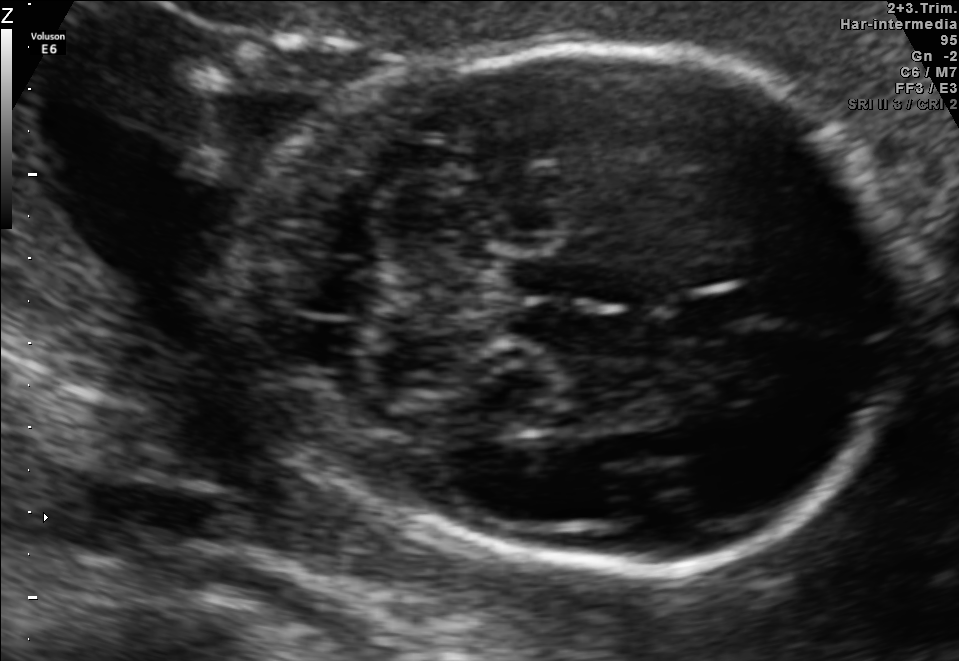
In this fetal brain, trans-cerebellum plane, give the bounding box of the cavum septum pellucidum.

[667,279,763,342]